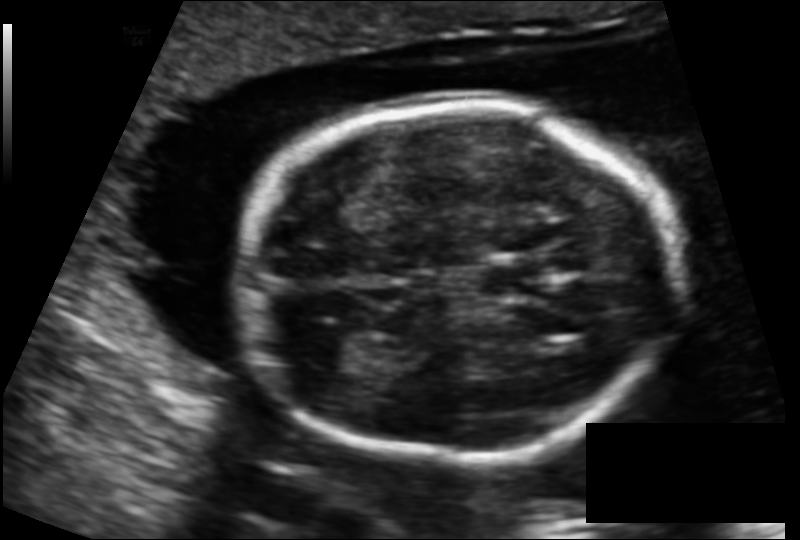
Fetal head ultrasound. Image width: 104.4 mm. Locate the fetal head and, if visible, the cavum septum pellucidum (CSP) and lateral ventricle (LV). Give bounding boxes as [x1,y1,x2,y2].

Head: [239,103,679,465]
CSP: [479,261,549,302]
Lateral ventricle: [301,325,381,374]